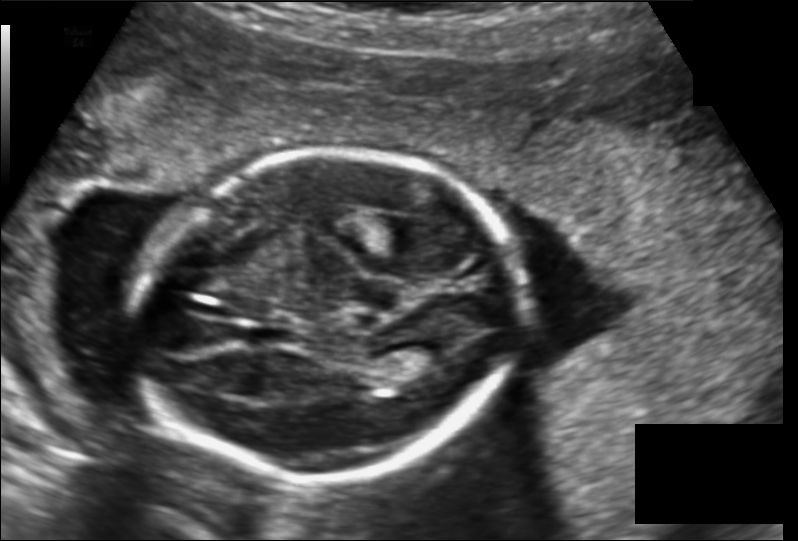
Estimate the fetal head circumference from this 2D ultrasound.

Head circumference: 173.3 mm (image width 118.8 mm).